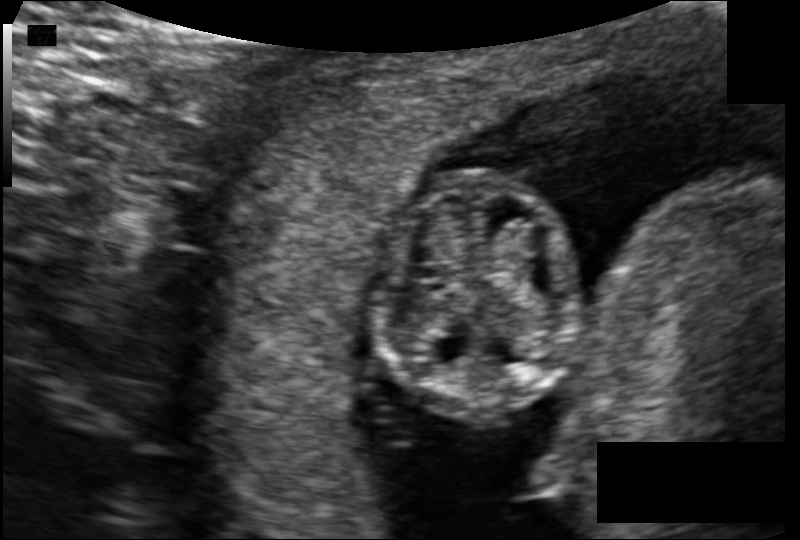
From this fetal ultrasound, estimate the head circumference (image width 81.0 mm).

Head circumference: 74.3 mm.